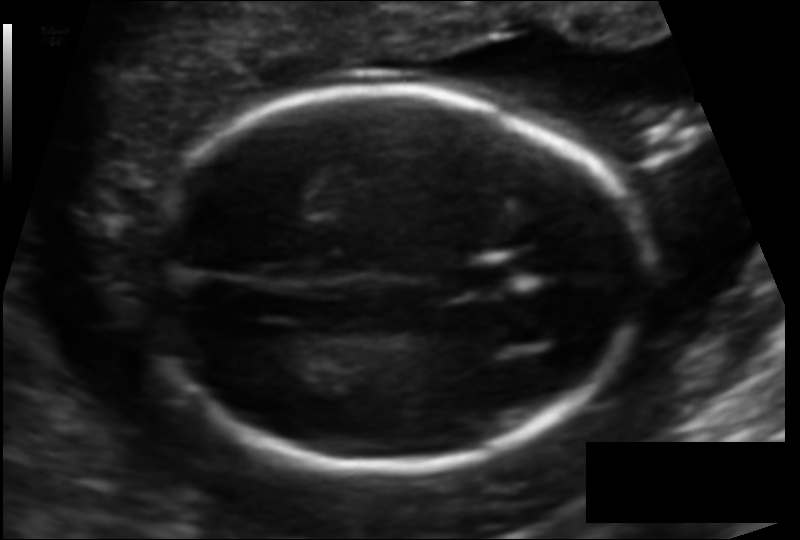
Fetal head ultrasound. Image width: 91.5 mm. Locate the fetal head.

Head: [152,88,645,470]